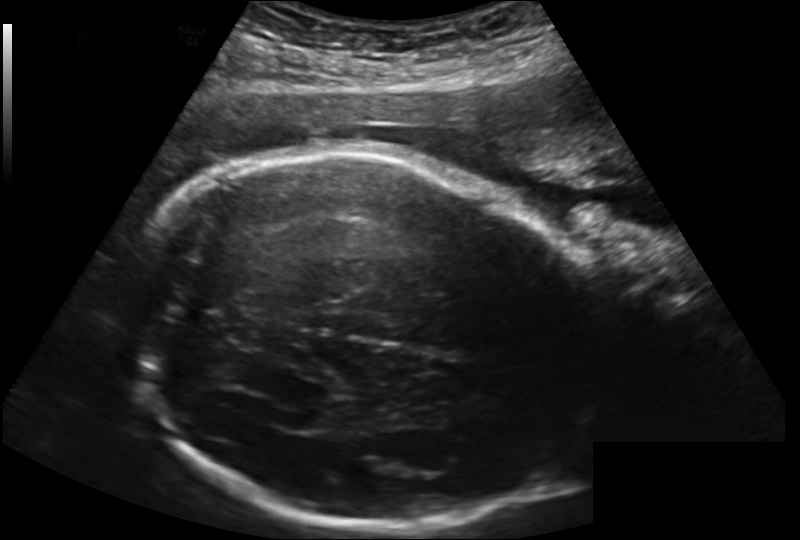
In this fetal head ultrasound, give bounding boxes for the head outline, cavum septum pellucidum (CSP), and lateral ventricle (LV), where visible. Image width: 161.7 mm.

Head: [125,150,601,529]